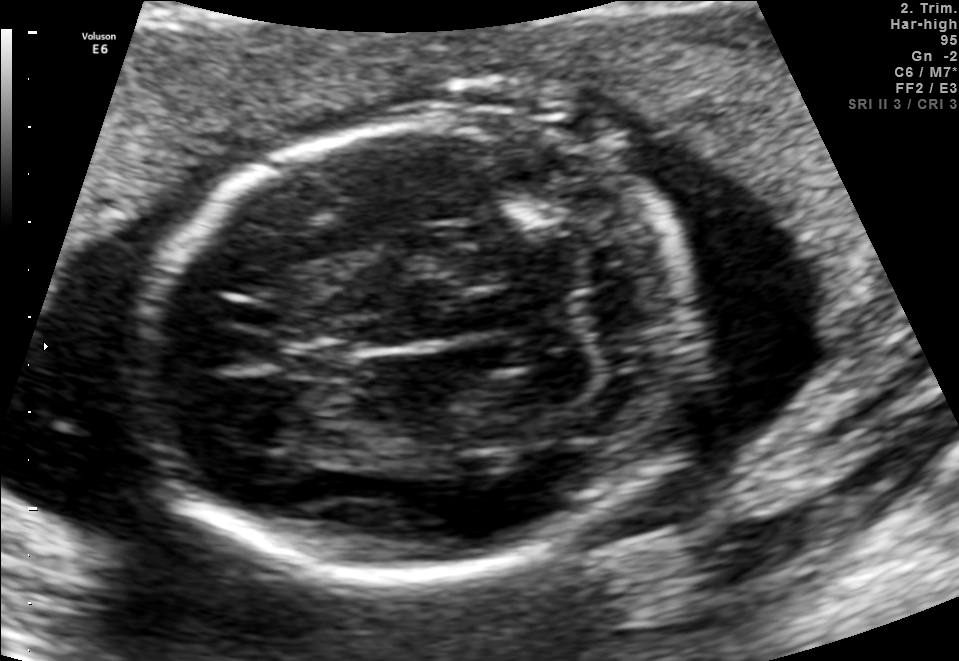
Fetal brain, trans-cerebellum plane. Locate the cavum septum pellucidum.

CSP: [283,340,353,380]